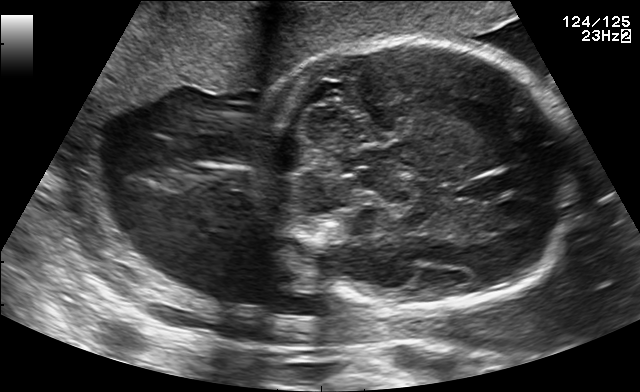
Identify the standard plane in this ultrasound image: fetal abdomen, fetal brain, fetal femur, fetal thorax, maternal cervix, or other. If it's fetal brain and one of the three standard brain planes (trans-thalamic, trans-cerebellum, trans-ventricular), name which.

Fetal brain (trans-cerebellum plane)